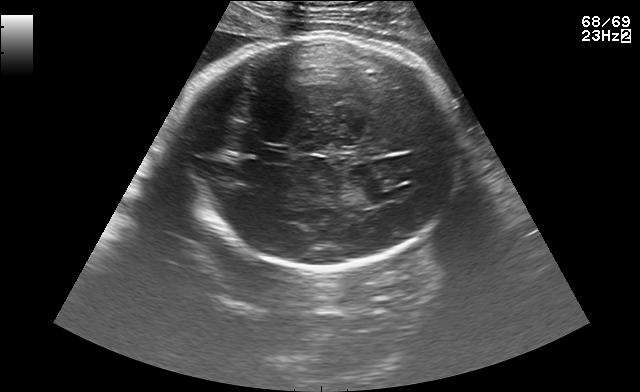
Classify this ultrasound image as one of these — fetal abdomen, fetal brain, fetal femur, fetal thorax, maternal cervix, or other. If it's fetal brain and one of the three standard brain planes (trans-thalamic, trans-cerebellum, trans-ventricular), name which.

Fetal brain (trans-thalamic plane)